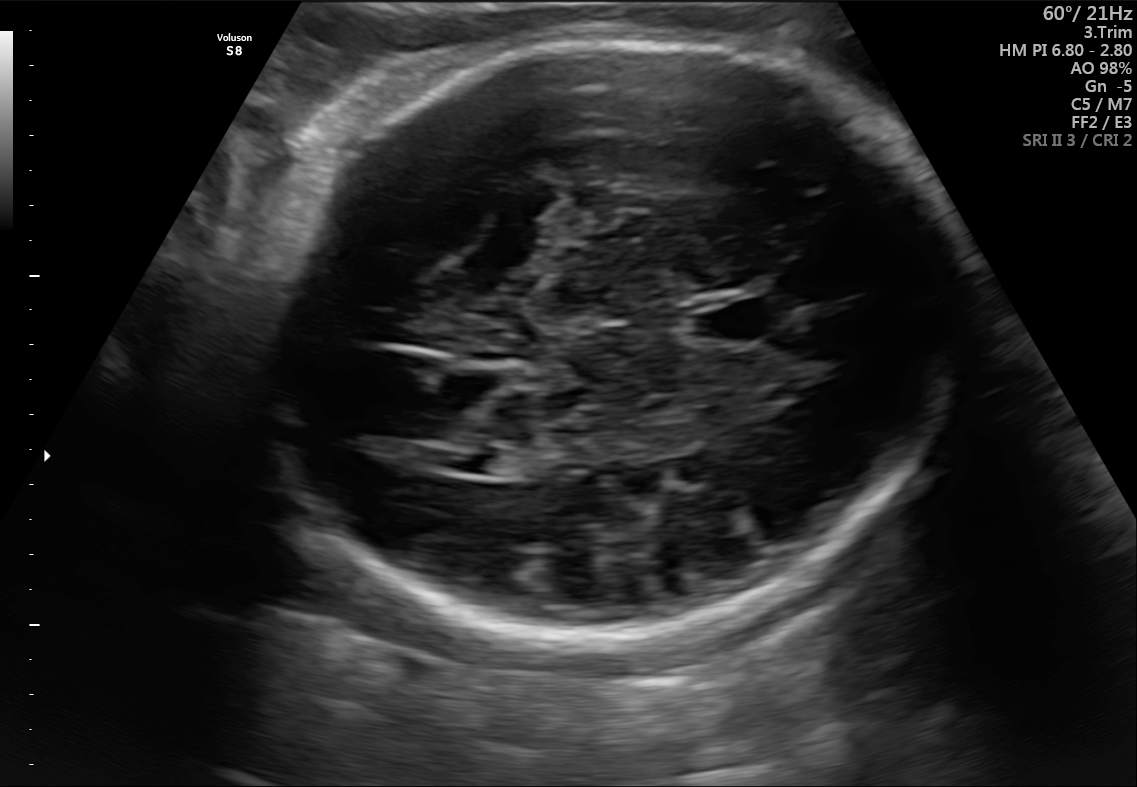
In this fetal brain, trans-ventricular plane, give the bounding box of the cavum septum pellucidum.

[690,304,765,341]